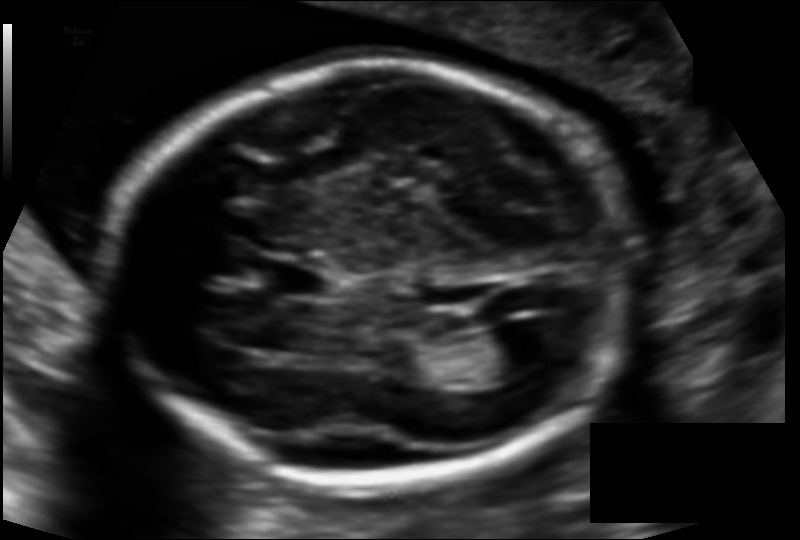
What is the fetal head circumference? Image width is 96.7 mm.

184.4 mm